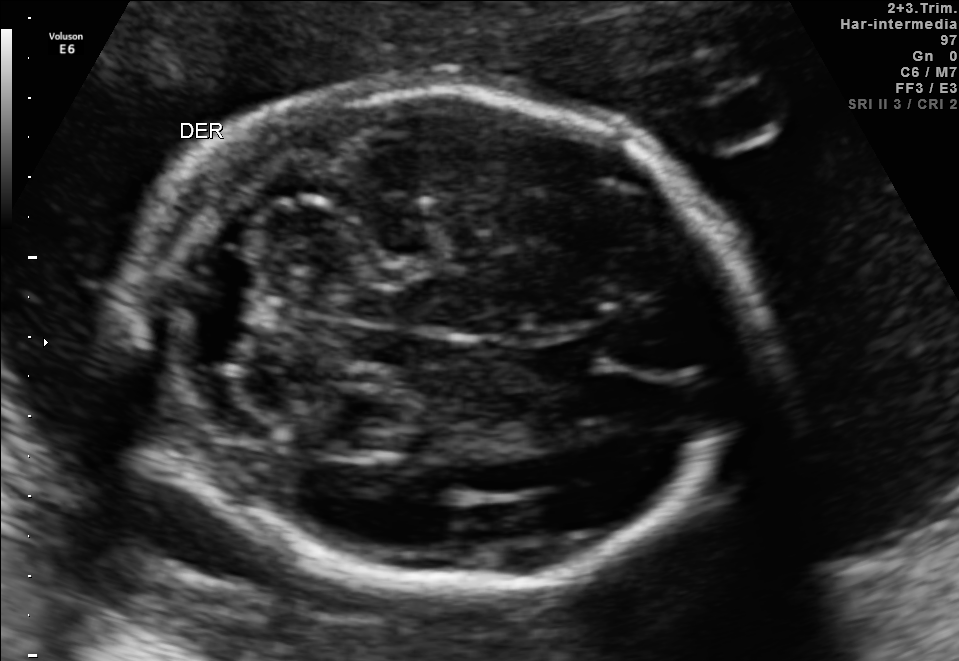
Fetal brain, trans-cerebellum plane. Locate the fetal head.

Head: [128,91,757,586]